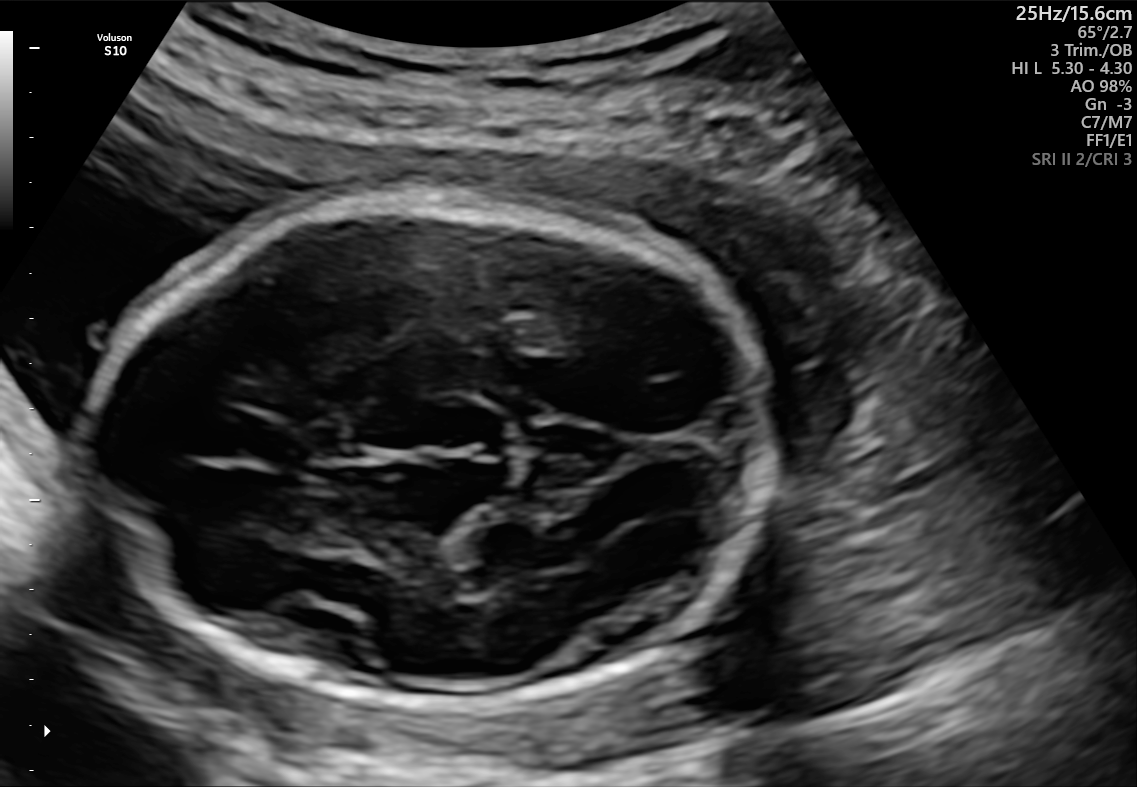
In this fetal brain, trans-thalamic plane, give the bounding box of the fetal head.

[88,193,772,704]